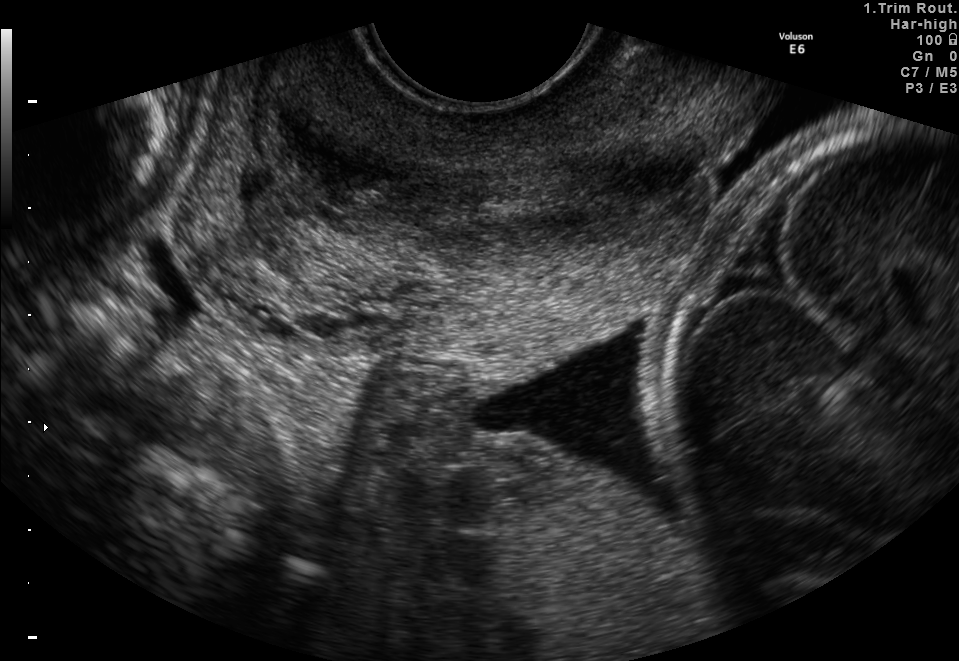
Identify the standard plane in this ultrasound image: fetal abdomen, fetal brain, fetal femur, fetal thorax, maternal cervix, or other. If it's fetal brain and one of the three standard brain planes (trans-thalamic, trans-cerebellum, trans-ventricular), name which.

Maternal cervix